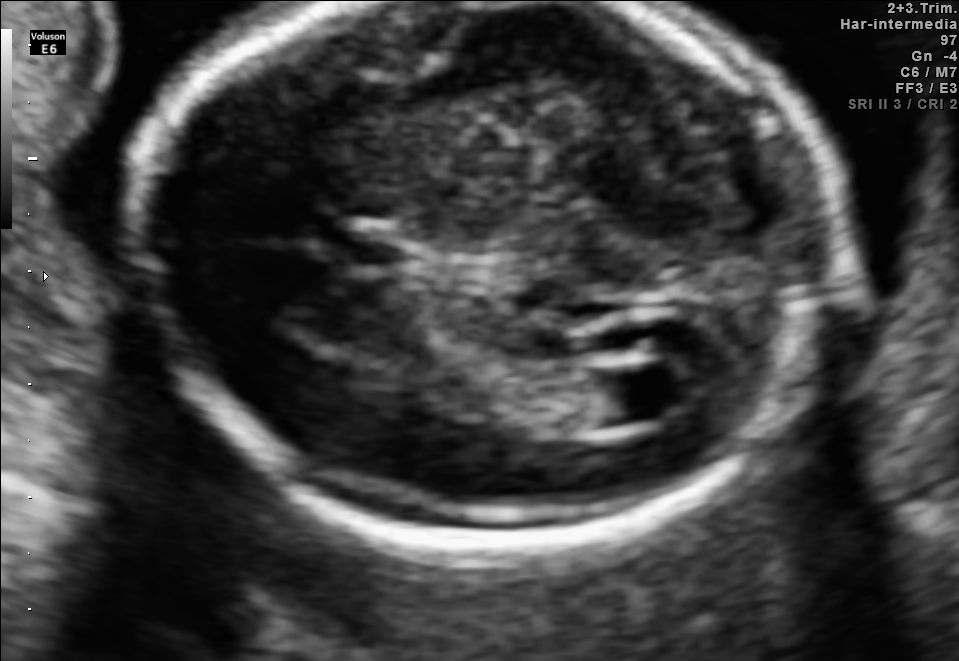
In this fetal brain, trans-ventricular plane, give the bounding box of the lateral ventricle.

[582,357,689,429]